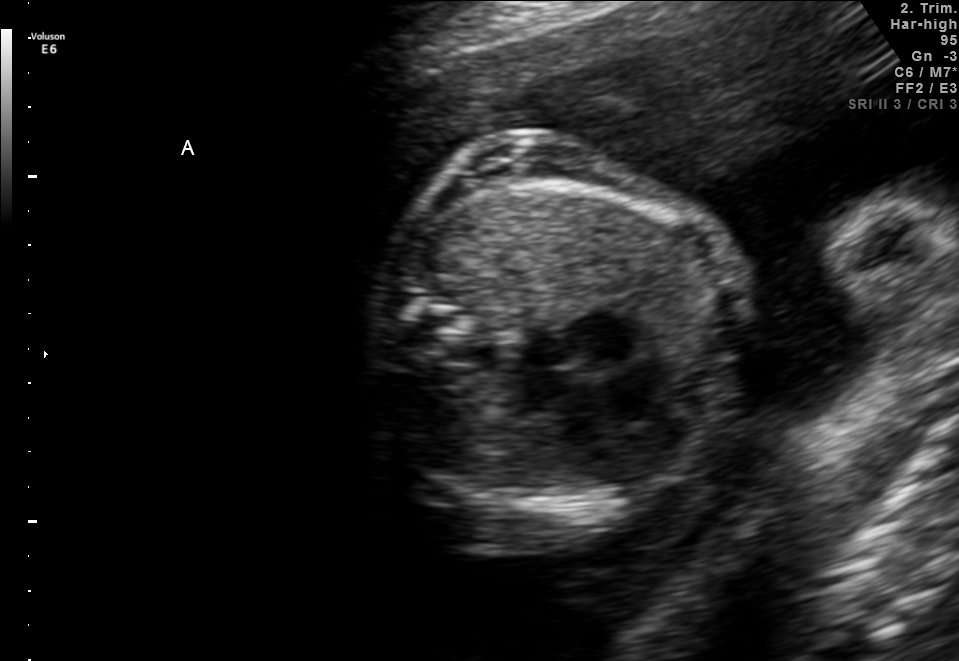
This is a 2D ultrasound frame. Does it show fetal abdomen, fetal brain, fetal femur, fetal thorax, maternal cervix, or other? If it's fetal brain and one of the three standard brain planes (trans-thalamic, trans-cerebellum, trans-ventricular), name which.

Fetal thorax